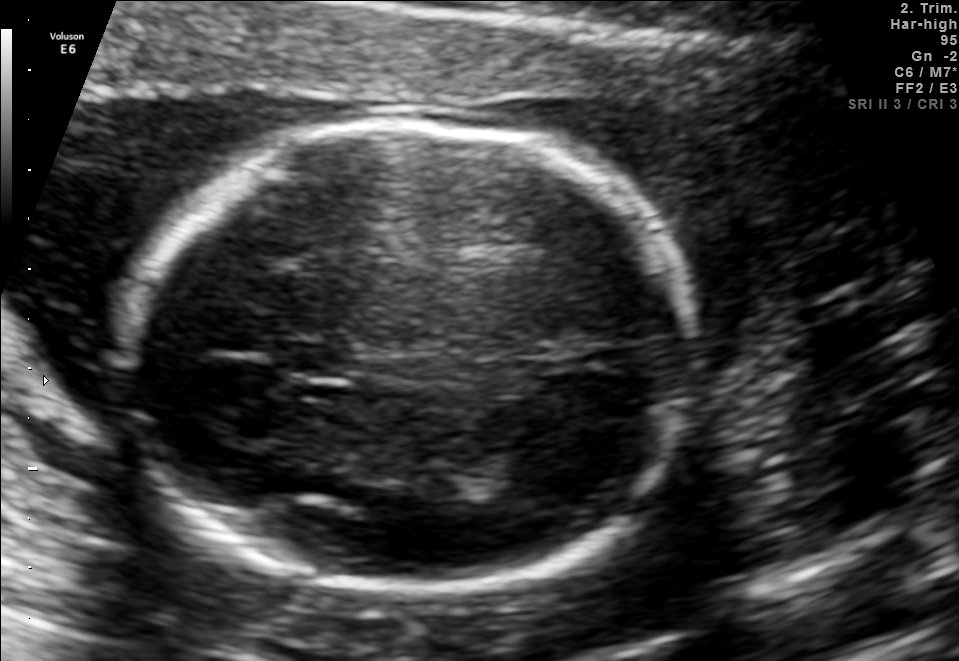
In this fetal brain, trans-thalamic plane, give bounding boxes for the head outline, cavum septum pellucidum (CSP), and lateral ventricle (LV), where visible.

Head: [110,121,697,586]
CSP: [274,340,346,377]